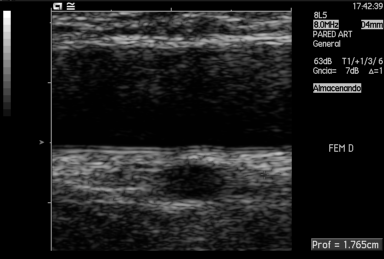
Classify this ultrasound image as one of these — fetal abdomen, fetal brain, fetal femur, fetal thorax, maternal cervix, or other. If it's fetal brain and one of the three standard brain planes (trans-thalamic, trans-cerebellum, trans-ventricular), name which.

Other